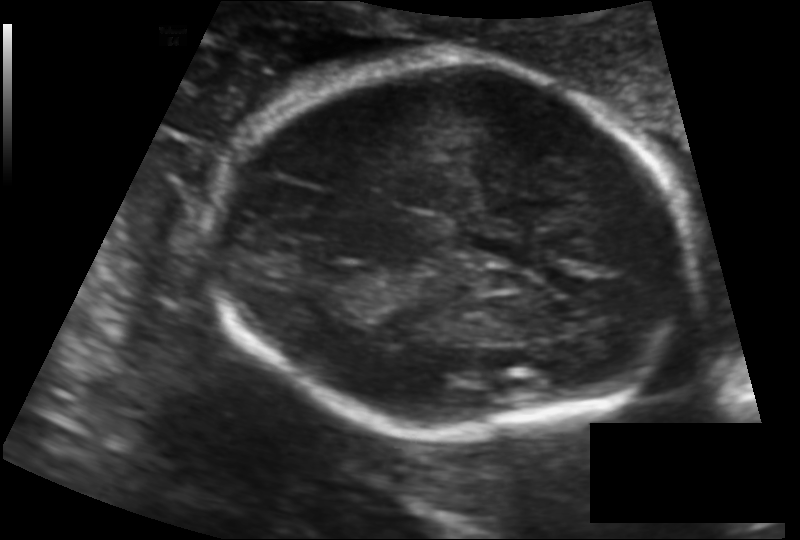
Measure the fetal head circumference shown in this ultrasound image. Image width: 102.5 mm.

Head circumference: 179.8 mm.